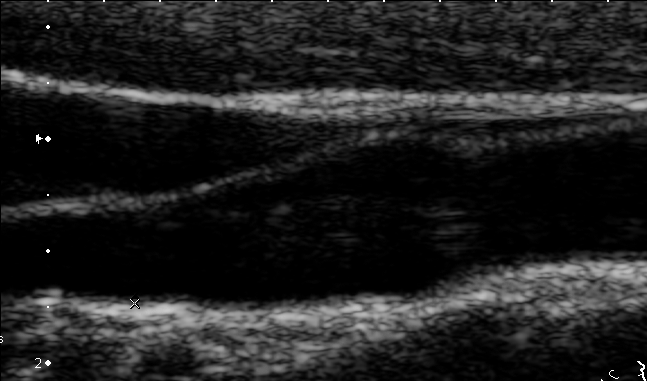
Which standard ultrasound plane is shown: fetal abdomen, fetal brain, fetal femur, fetal thorax, maternal cervix, or other? If it's fetal brain and one of the three standard brain planes (trans-thalamic, trans-cerebellum, trans-ventricular), name which.

Other